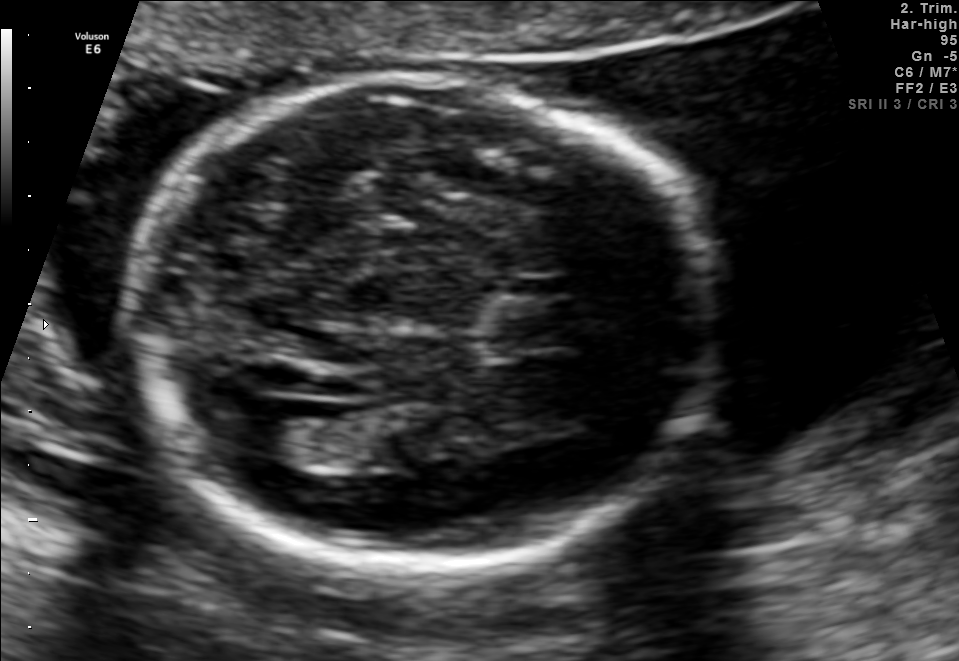
Fetal brain, trans-ventricular plane. Locate the lateral ventricle.

Lateral ventricle: [226,393,330,467]